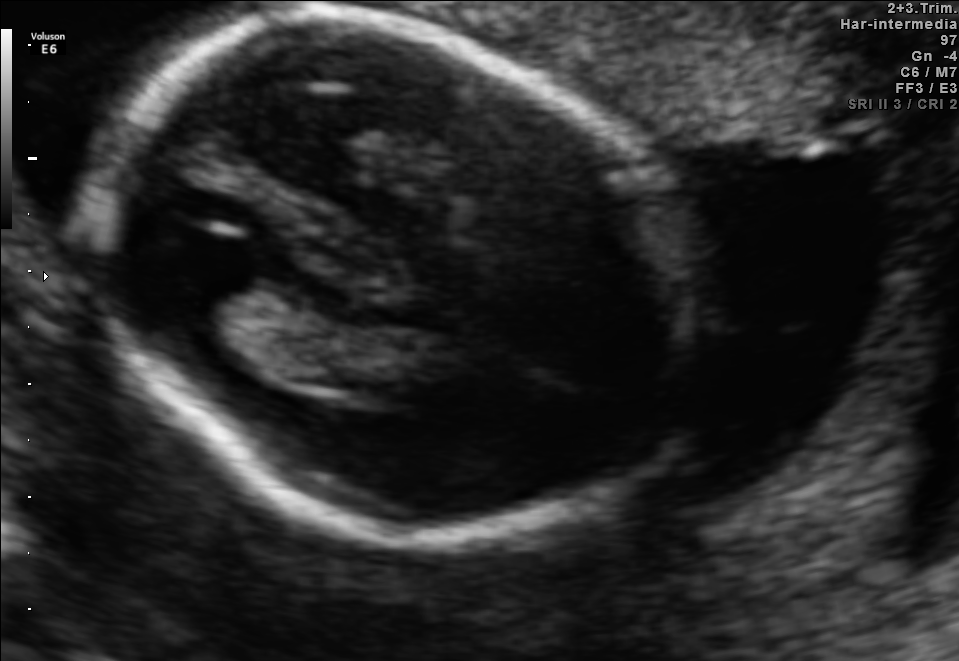
In this fetal brain, trans-thalamic plane, give the bounding box of the fetal head.

[87,26,704,541]